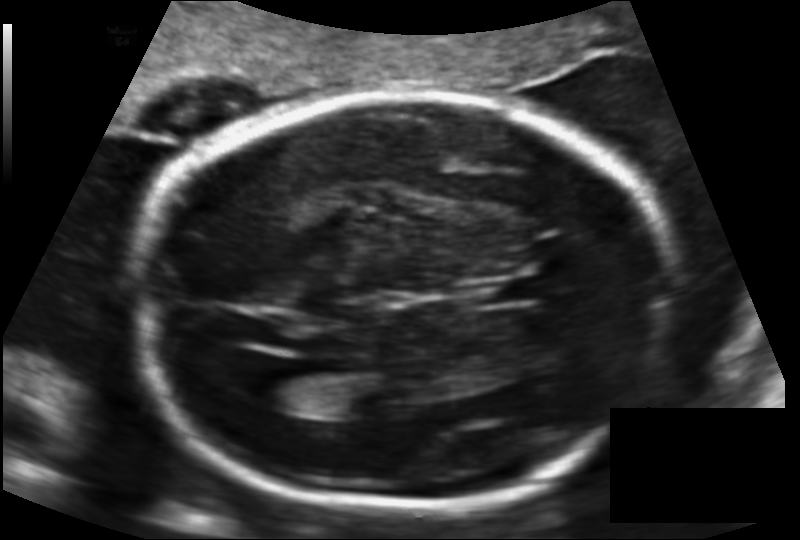
Fetal head ultrasound. Image width: 113.0 mm. Where is the fetal head?

Head bounding box: [131,96,677,508]